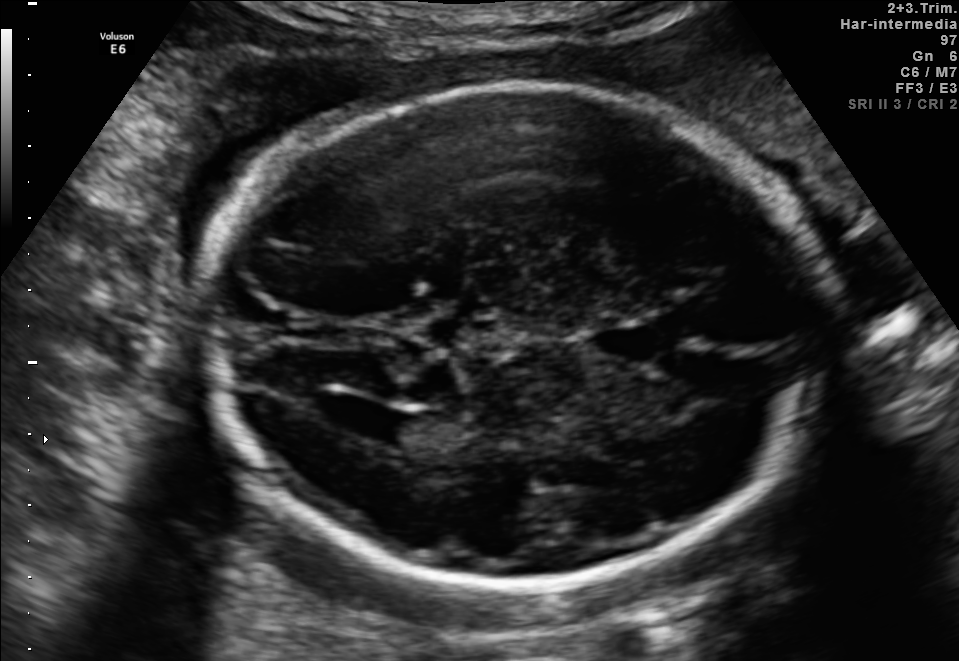
In this fetal brain, trans-ventricular plane, give the bounding box of the lateral ventricle.

[329,394,418,451]